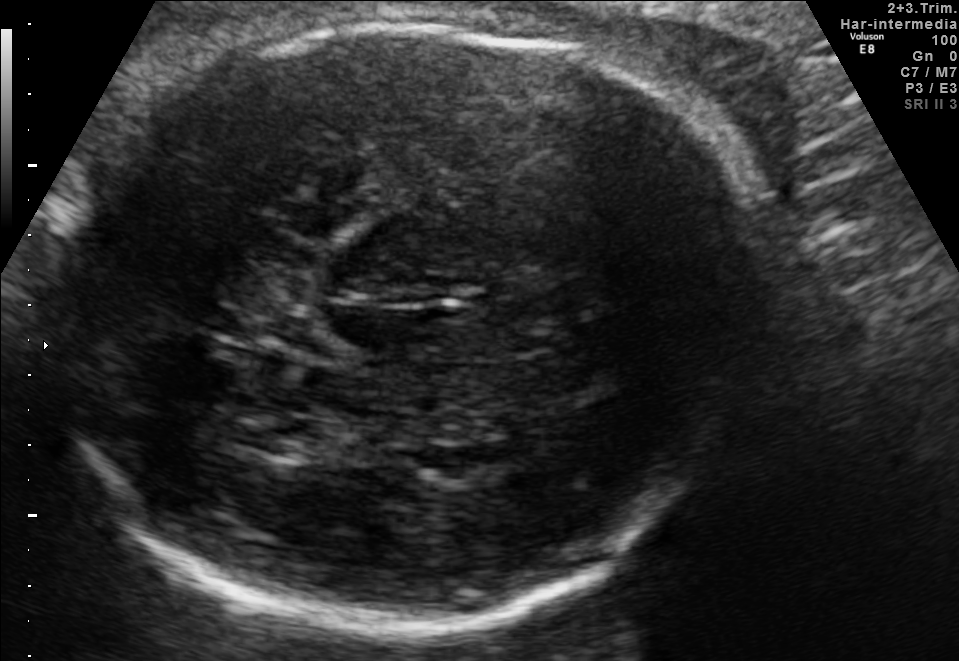
Classify this ultrasound image as one of these — fetal abdomen, fetal brain, fetal femur, fetal thorax, maternal cervix, or other. If it's fetal brain and one of the three standard brain planes (trans-thalamic, trans-cerebellum, trans-ventricular), name which.

Fetal brain (trans-thalamic plane)